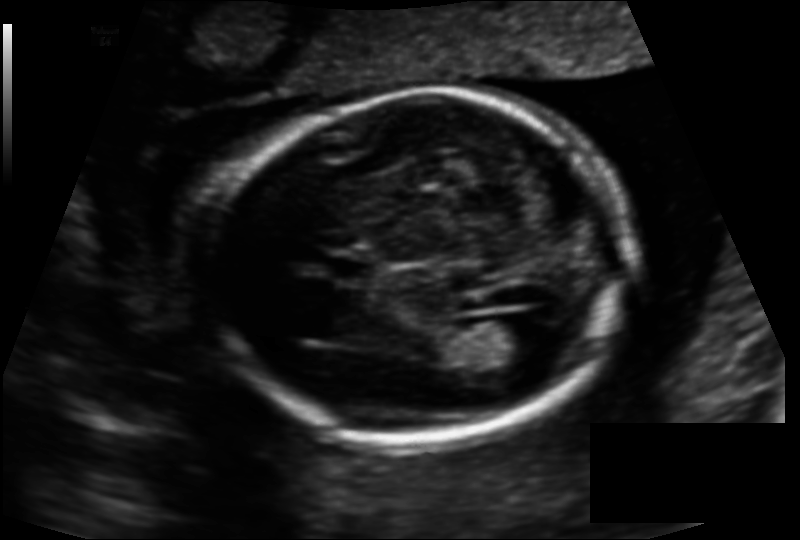
Fetal head ultrasound. Image width: 107.3 mm. Locate the fetal head and, if visible, the cavum septum pellucidum (CSP) and lateral ventricle (LV). Give bounding boxes as [x1,y1,x2,y2].

Head: [205,93,628,444]
CSP: [329,257,374,282]
Lateral ventricle: [491,306,559,363]